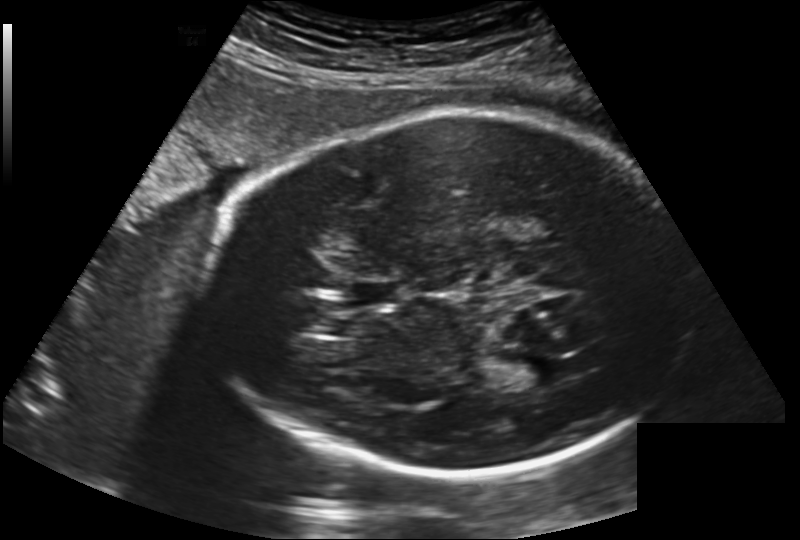
Fetal head ultrasound. Image width: 161.7 mm. Locate the fetal head and, if visible, the cavum septum pellucidum (CSP) and lateral ventricle (LV). Give bounding boxes as [x1,y1,x2,y2].

Head: [207,111,685,476]
CSP: [352,279,401,308]
Lateral ventricle: [503,355,559,391]